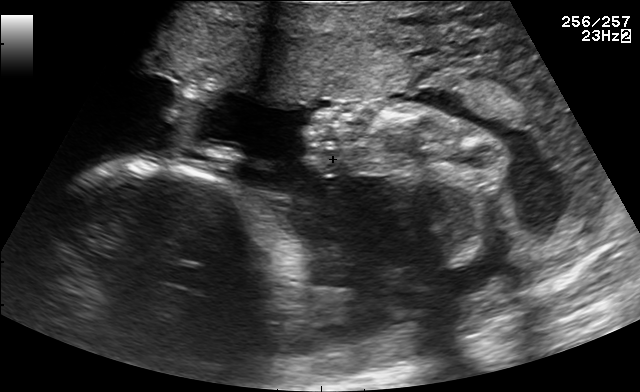
This is a 2D ultrasound frame. Does it show fetal abdomen, fetal brain, fetal femur, fetal thorax, maternal cervix, or other? If it's fetal brain and one of the three standard brain planes (trans-thalamic, trans-cerebellum, trans-ventricular), name which.

Other